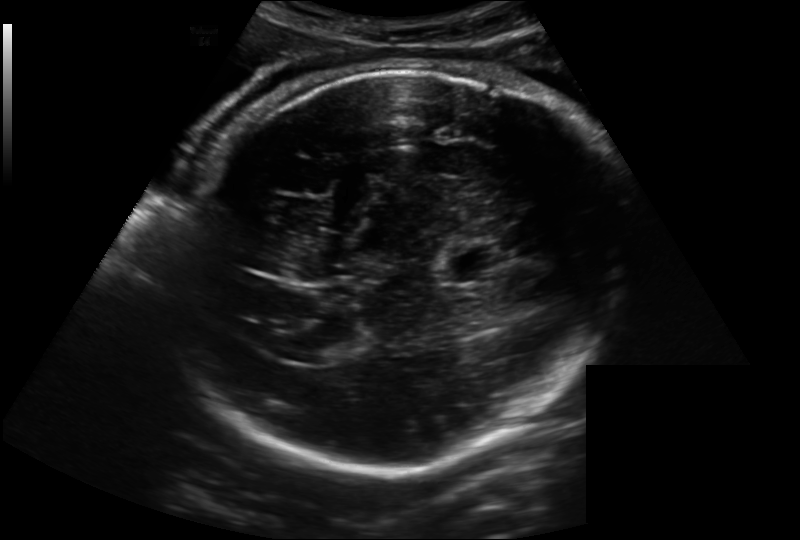
Fetal head ultrasound. Image width: 177.2 mm. Where is the fetal head?

Head bounding box: [165,69,626,467]